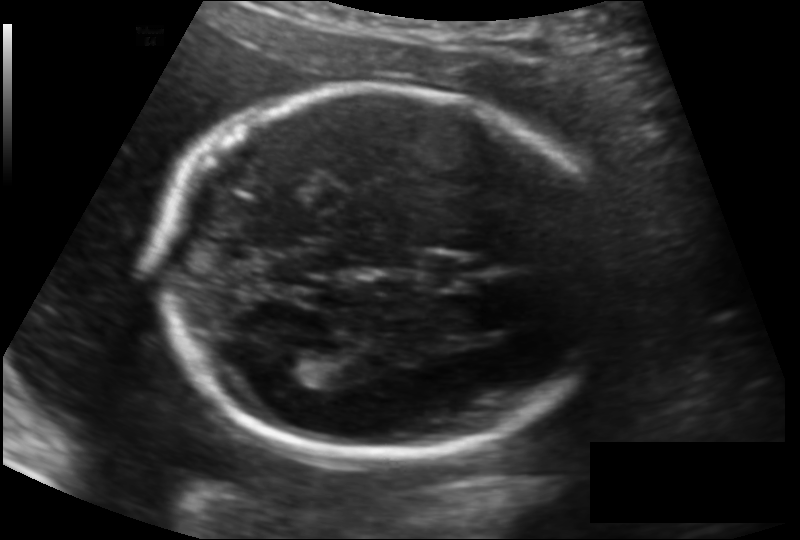
Estimate the fetal head circumference from this 2D ultrasound. Image width: 107.5 mm.

Head circumference: 181.0 mm.